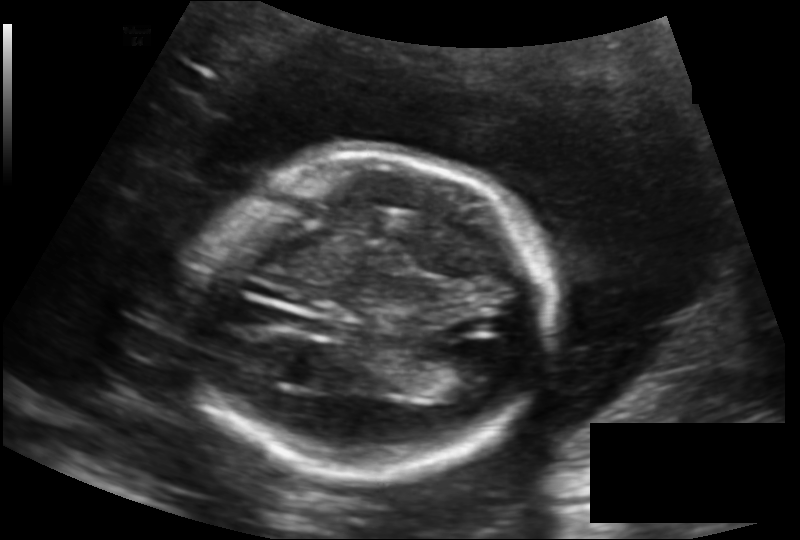
Measure the fetal head circumference shown in this ultrasound image. Image width: 122.9 mm.

Head circumference: 172.1 mm.